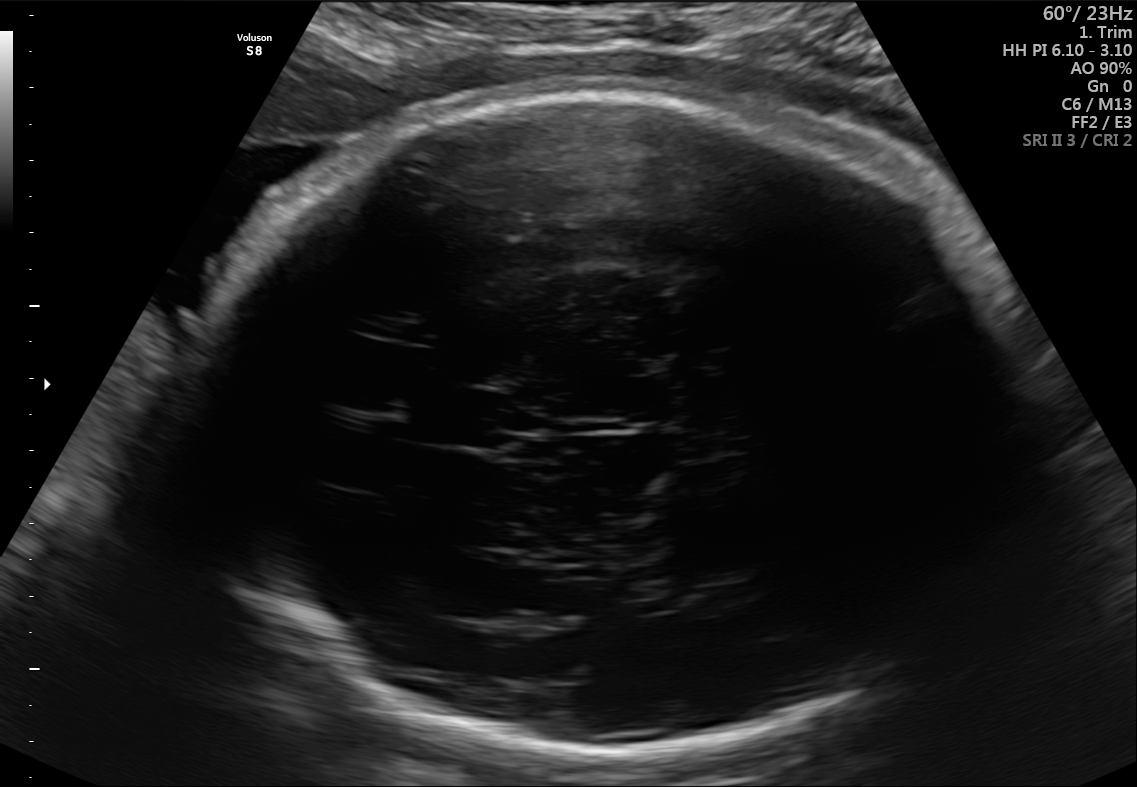
Fetal brain, trans-thalamic plane. Where is the fetal head?

Head bounding box: [179,86,1029,749]